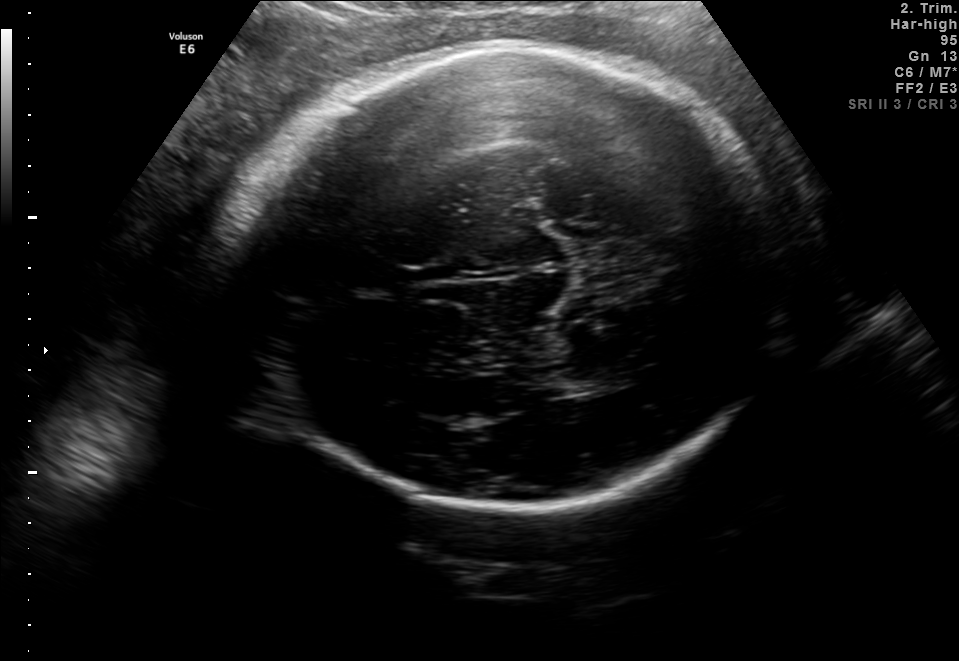
In this fetal brain, trans-thalamic plane, give the bounding box of the fetal head.

[224,46,785,511]